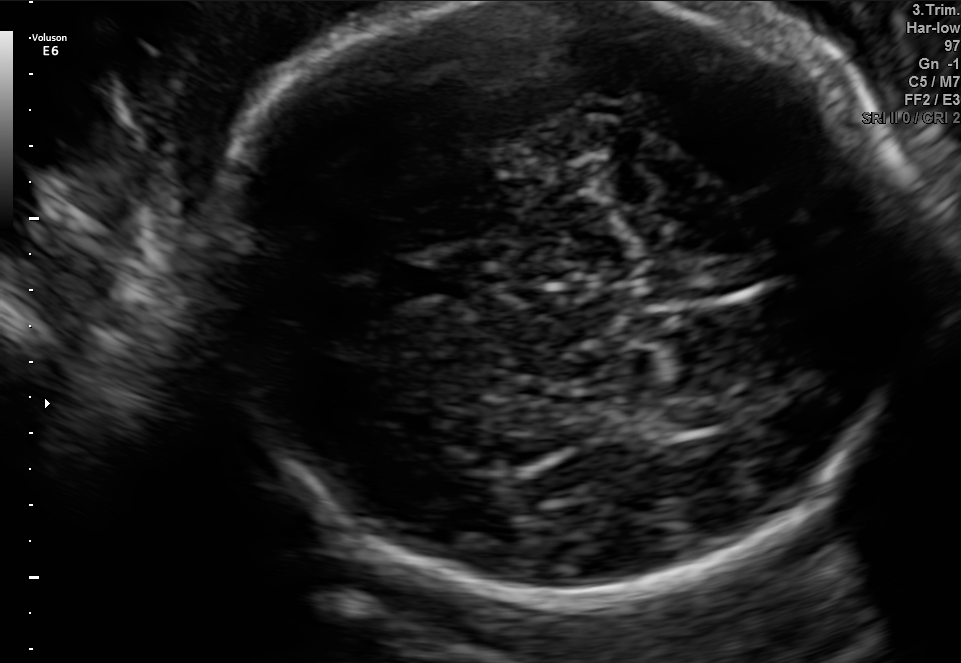
Fetal brain, trans-thalamic plane. Where is the cavum septum pellucidum?

CSP bounding box: [396,258,487,305]